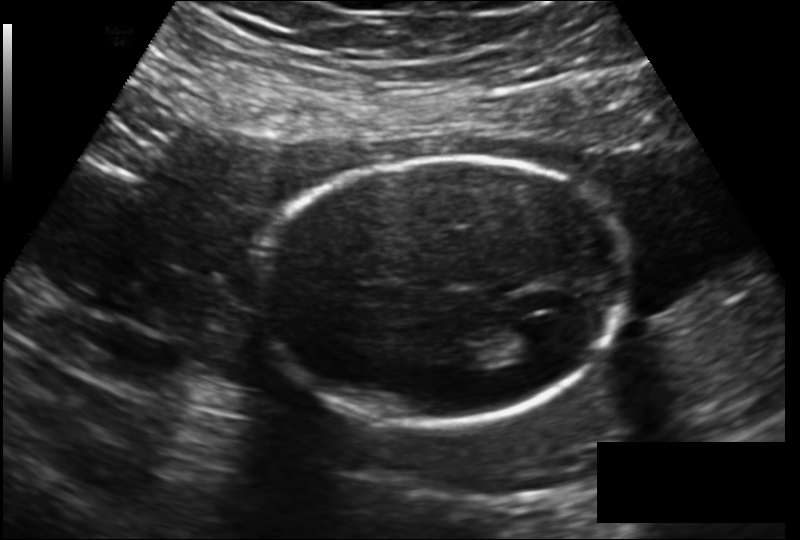
Fetal head ultrasound. Image width: 137.8 mm. Where is the lateral ventricle?

Lateral ventricle bounding box: [501,323,552,360]